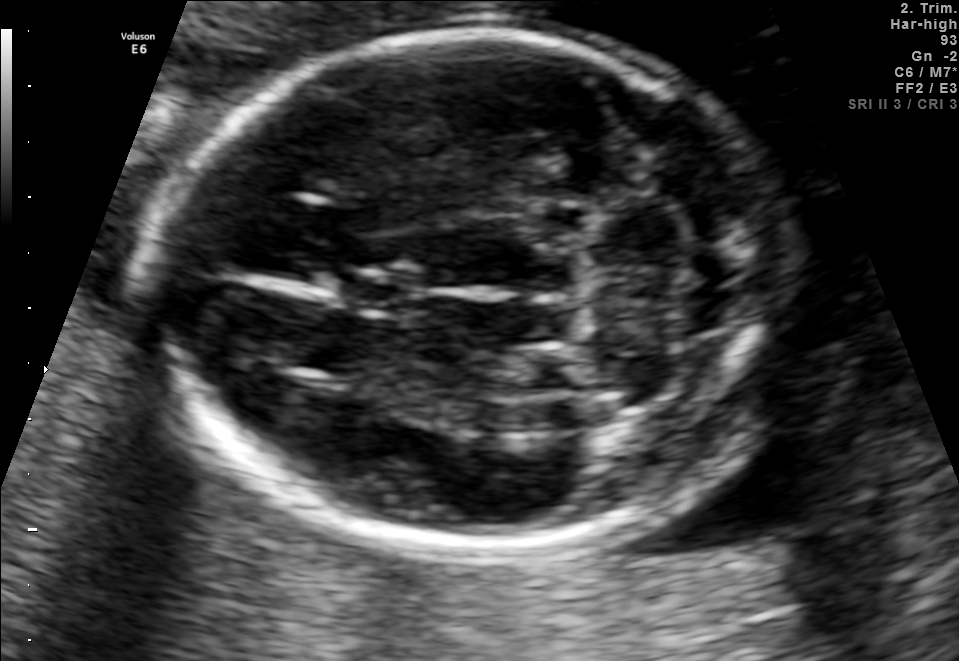
In this fetal brain, trans-cerebellum plane, give the bounding box of the cavum septum pellucidum.

[337,267,423,317]